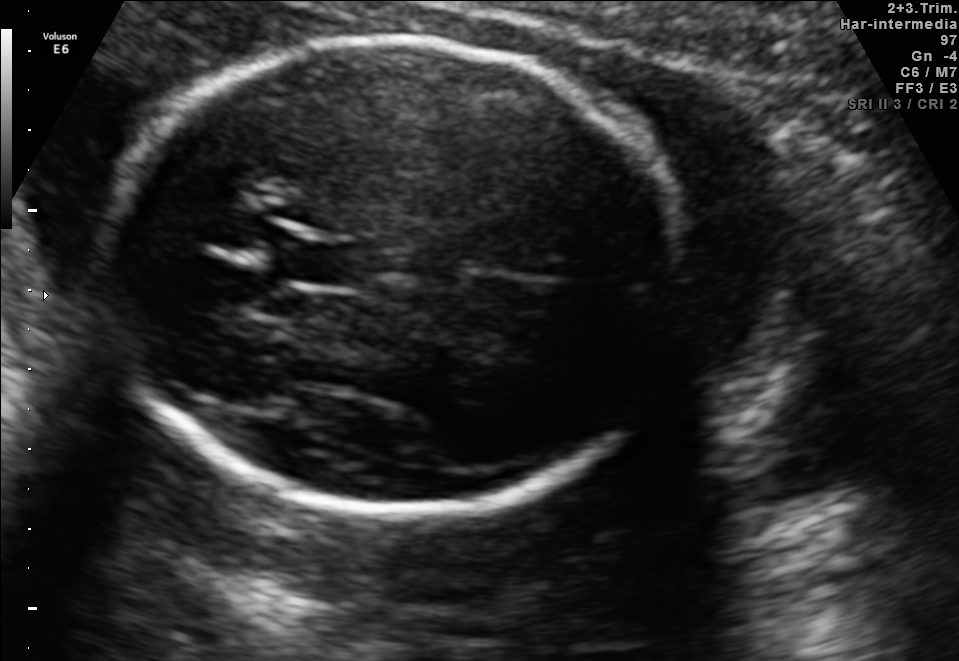
Fetal brain, trans-thalamic plane. Locate the fetal head.

Head: [99,40,688,513]